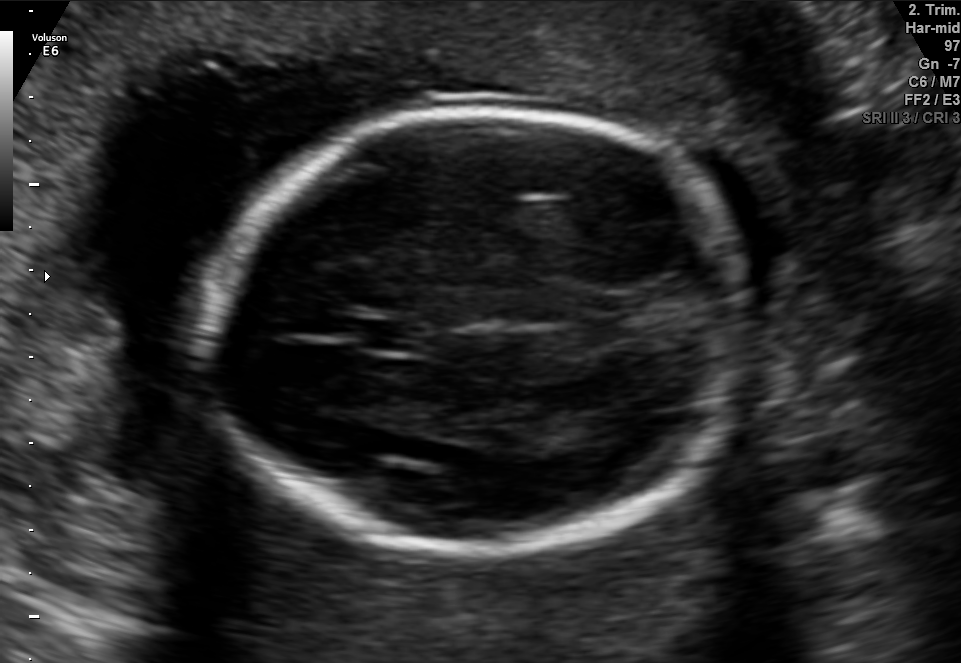
Fetal brain, trans-thalamic plane. Where is the fetal head?

Head bounding box: [208,107,751,558]